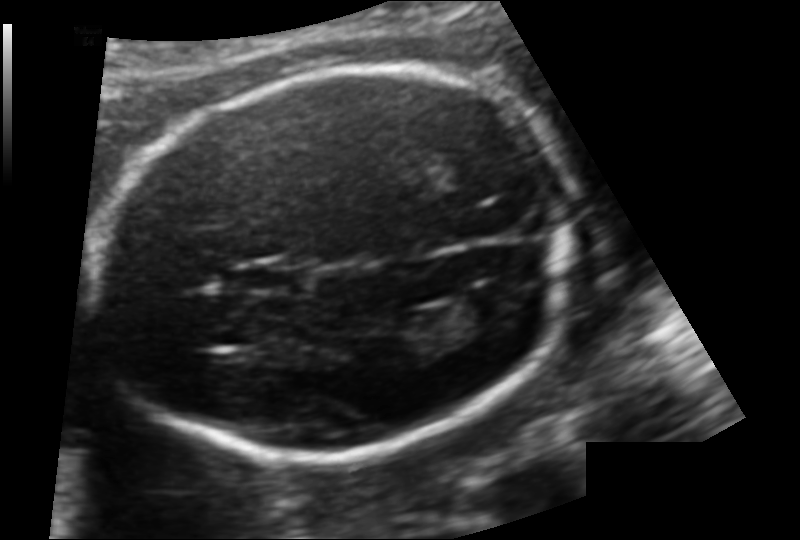
From this fetal ultrasound, estimate the head circumference (image width 98.8 mm).

Head circumference: 174.3 mm.